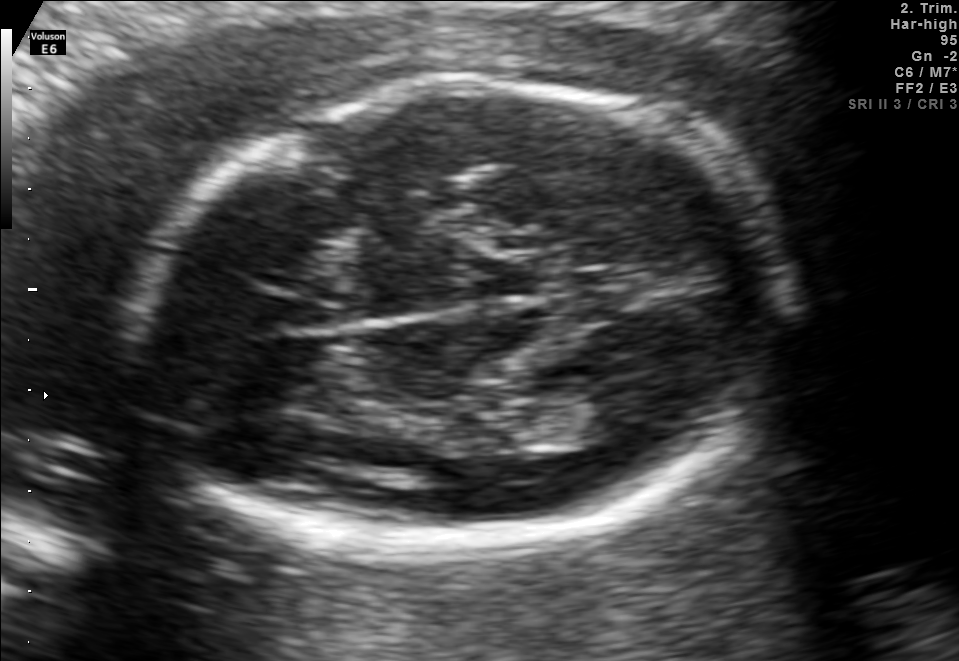
Fetal brain, trans-thalamic plane. Locate the fetal head.

Head: [133,81,790,548]